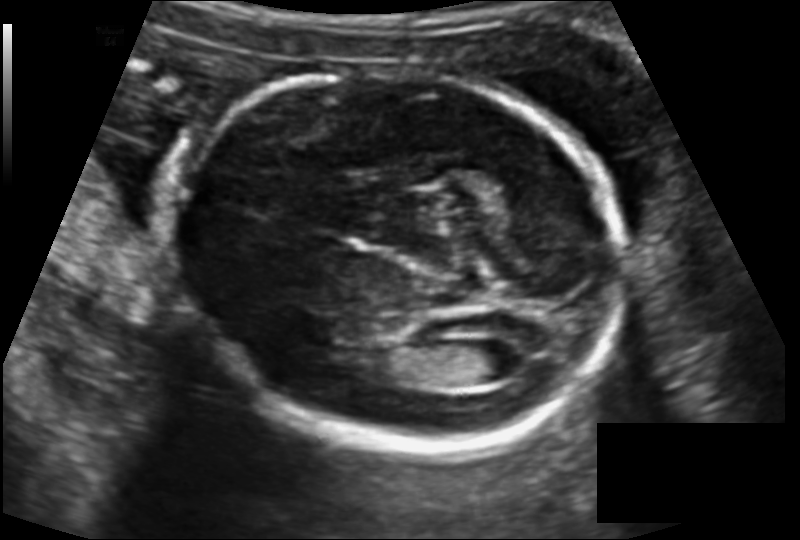
In this fetal head ultrasound, give the bounding box of the lateral ventricle. Image width: 103.4 mm.

[463,336,527,386]